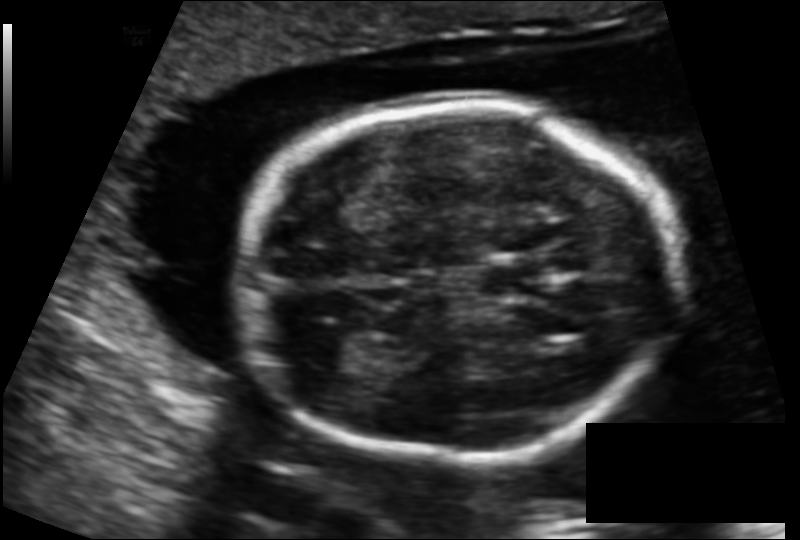
Fetal head ultrasound. Image width: 104.4 mm. Where is the lateral ventricle?

Lateral ventricle bounding box: [301,325,381,374]